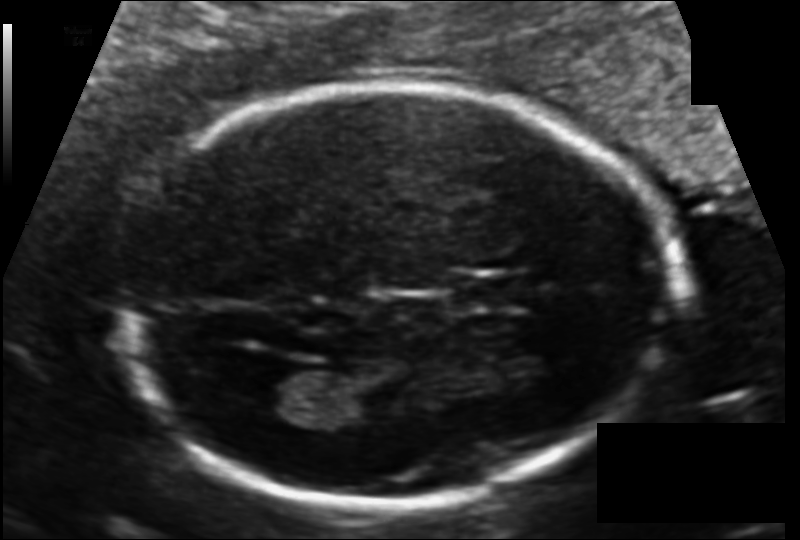
Fetal head ultrasound. Image width: 90.0 mm. Where is the fetal head?

Head bounding box: [116,87,679,507]